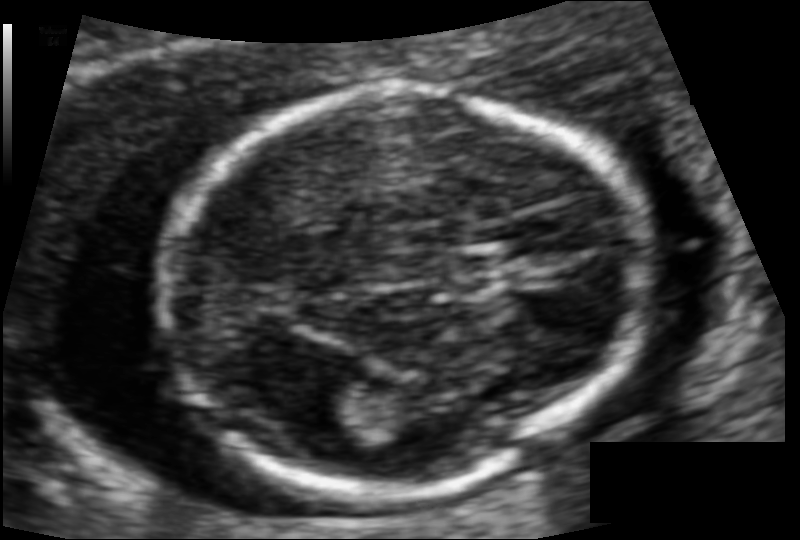
In this fetal head ultrasound, give the bounding box of the fetal head. Image width: 66.5 mm.

[164,87,637,493]